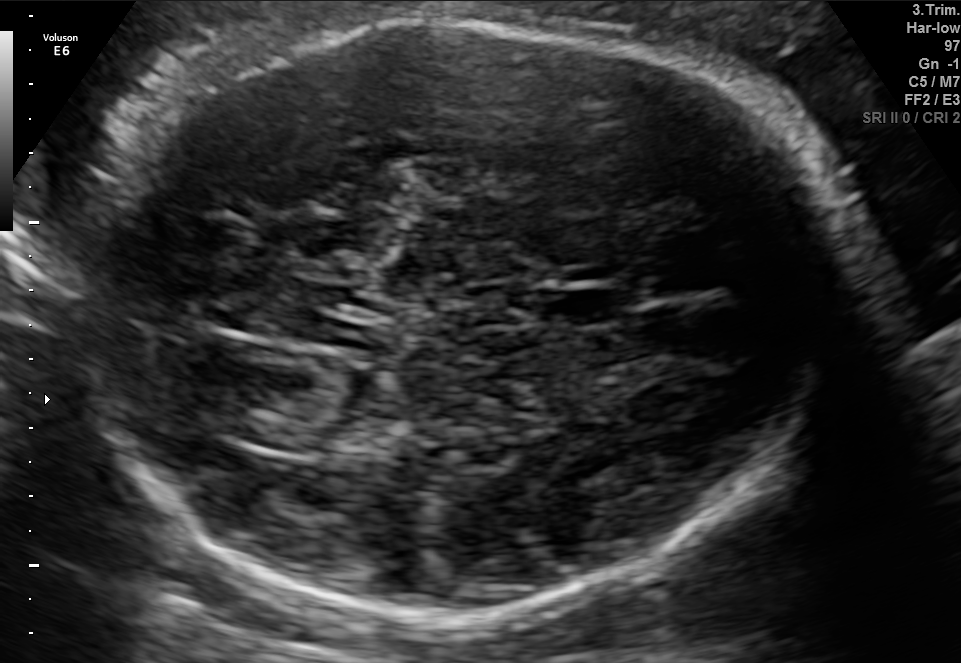
Fetal brain, trans-thalamic plane. Locate the lateral ventricle.

Lateral ventricle: [232,405,322,456]